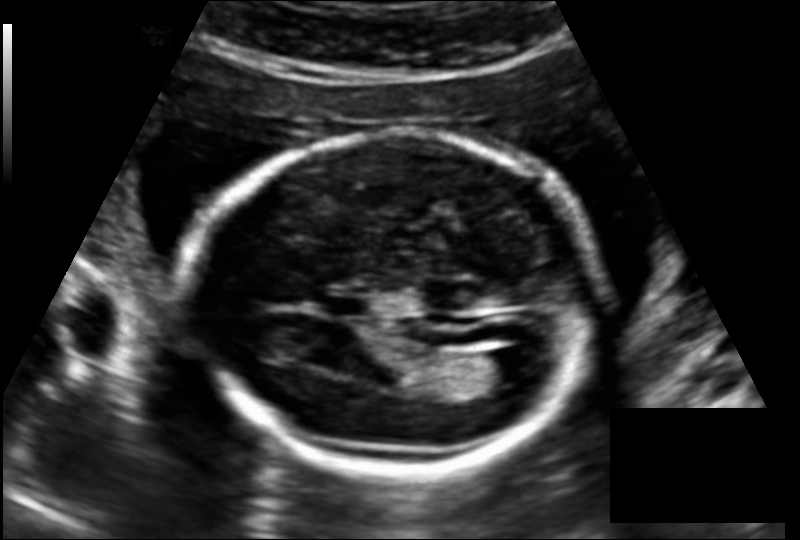
From this fetal ultrasound, estimate the head circumference (image width 115.9 mm).

Head circumference: 181.1 mm.